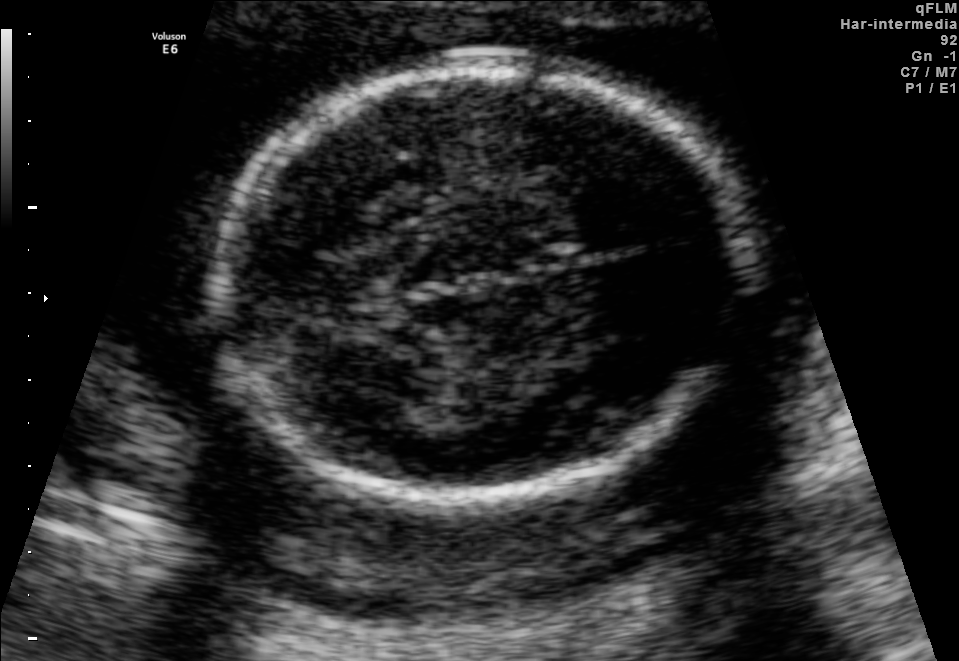
Fetal brain, trans-thalamic plane. Give [x1,y1,x2,y2] bounding boxes for each visible structure among: fetal head, CSP, LV.

Head: [216,71,751,494]